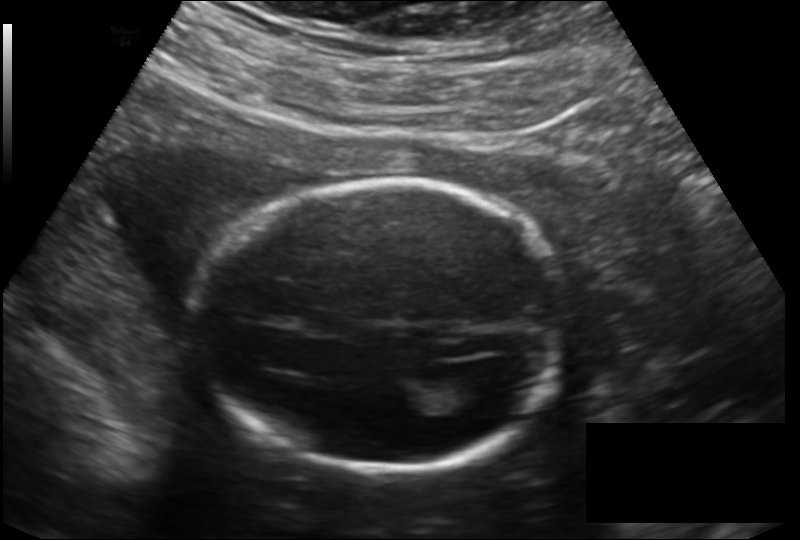
From this fetal ultrasound, estimate the head circumference (image width 133.1 mm).

Head circumference: 179.0 mm.